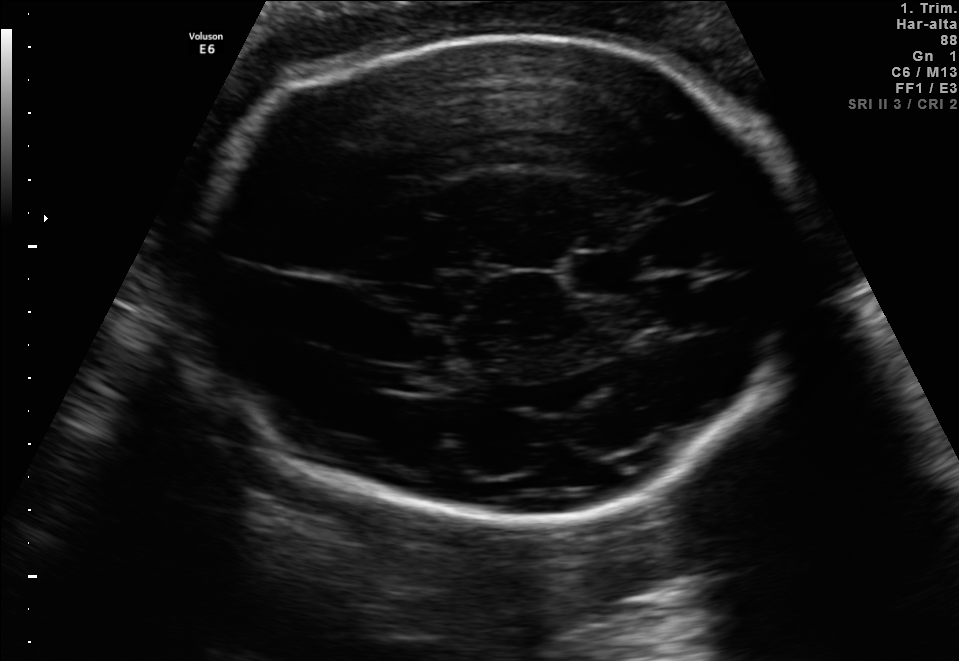
Fetal brain, trans-thalamic plane. Give [x1,y1,x2,y2] bounding boxes for each visible structure among: fetal head, CSP, LV.

Head: [193,33,804,518]
CSP: [574,254,638,292]
Lateral ventricle: [370,363,449,396]